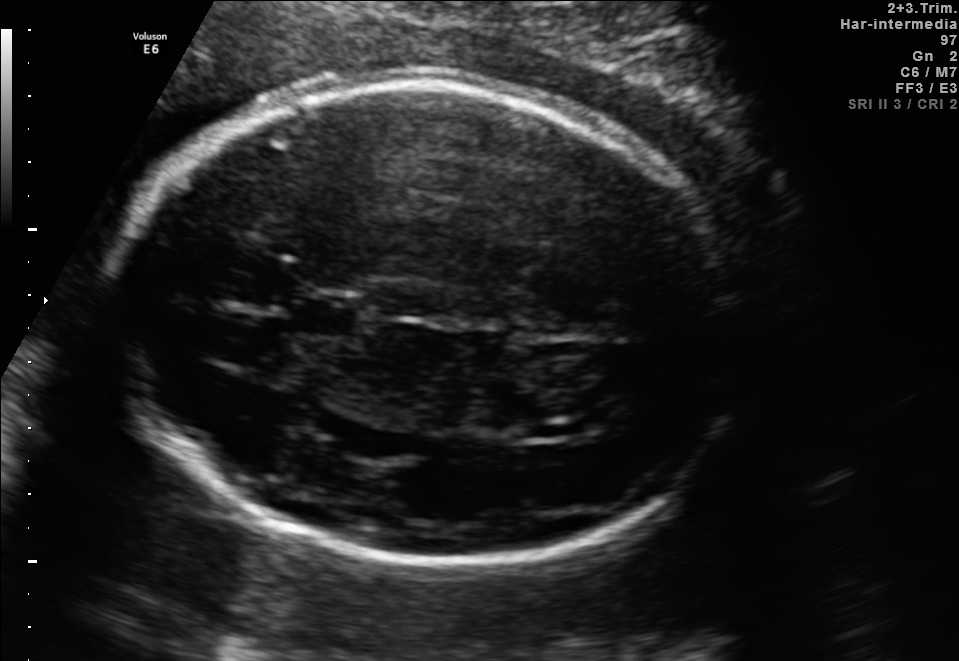
In this fetal brain, trans-ventricular plane, give the bounding box of the cavum septum pellucidum.

[280,293,371,339]